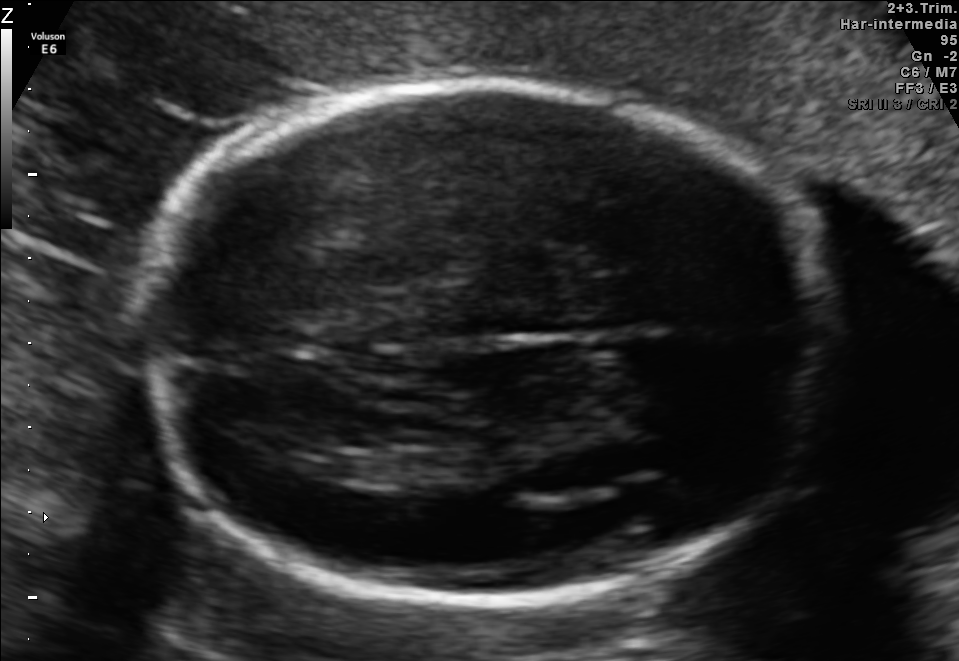
Fetal brain, trans-thalamic plane. Give [x1,y1,x2,y2] bounding boxes for each visible structure among: fetal head, CSP, LV.

Head: [139,77,828,600]
Lateral ventricle: [321,453,409,486]